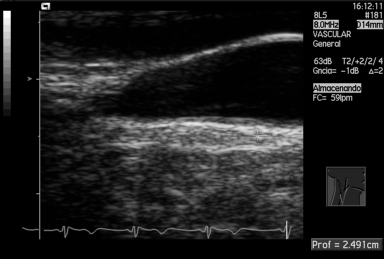
Which standard ultrasound plane is shown: fetal abdomen, fetal brain, fetal femur, fetal thorax, maternal cervix, or other? If it's fetal brain and one of the three standard brain planes (trans-thalamic, trans-cerebellum, trans-ventricular), name which.

Other